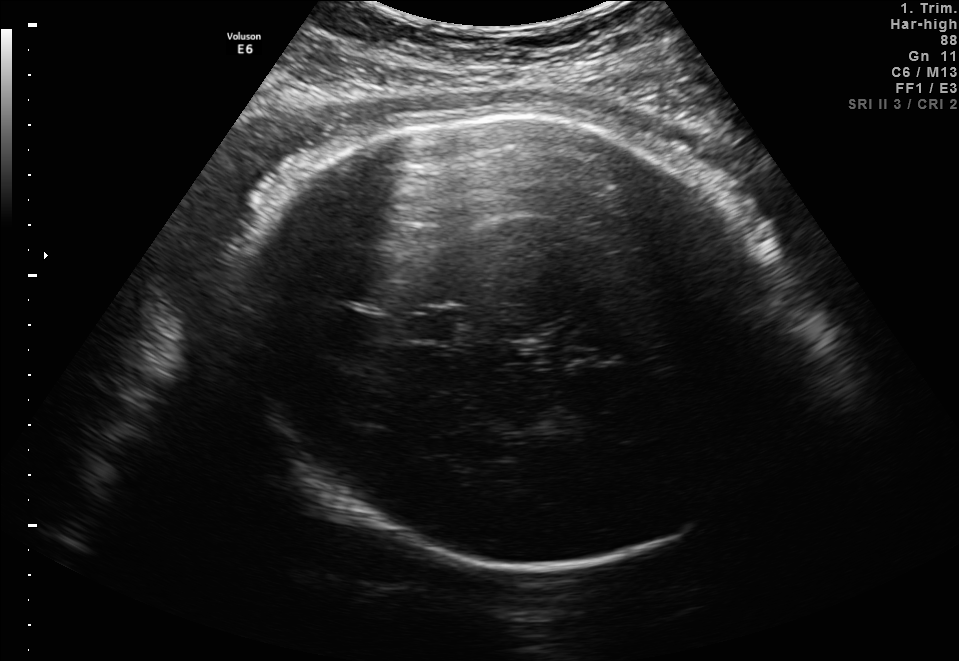
Fetal brain, trans-thalamic plane. Locate the fetal head.

Head: [236,118,785,565]